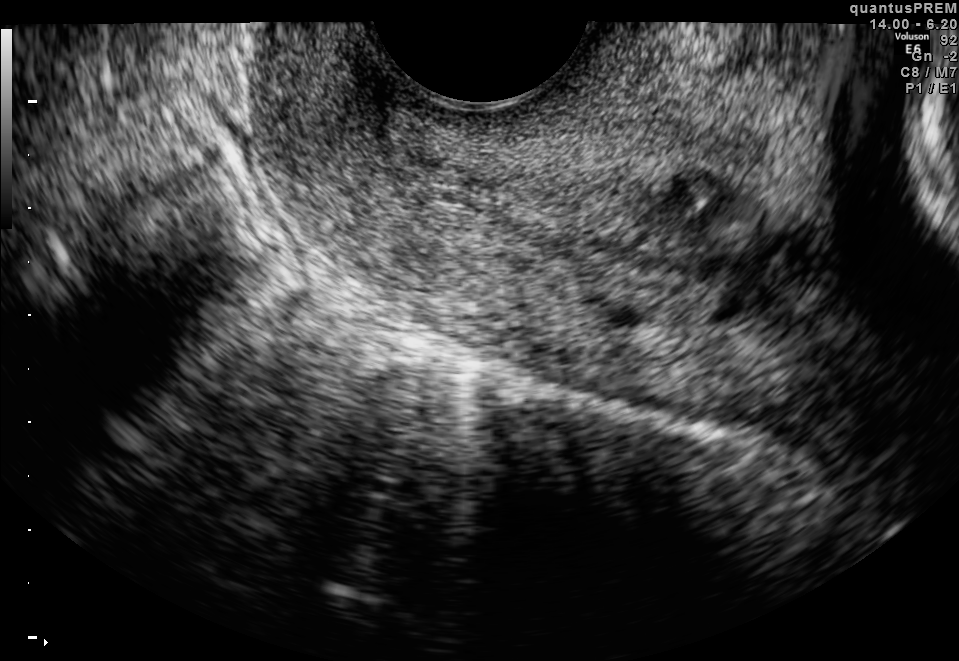
Classify this ultrasound image as one of these — fetal abdomen, fetal brain, fetal femur, fetal thorax, maternal cervix, or other. If it's fetal brain and one of the three standard brain planes (trans-thalamic, trans-cerebellum, trans-ventricular), name which.

Maternal cervix